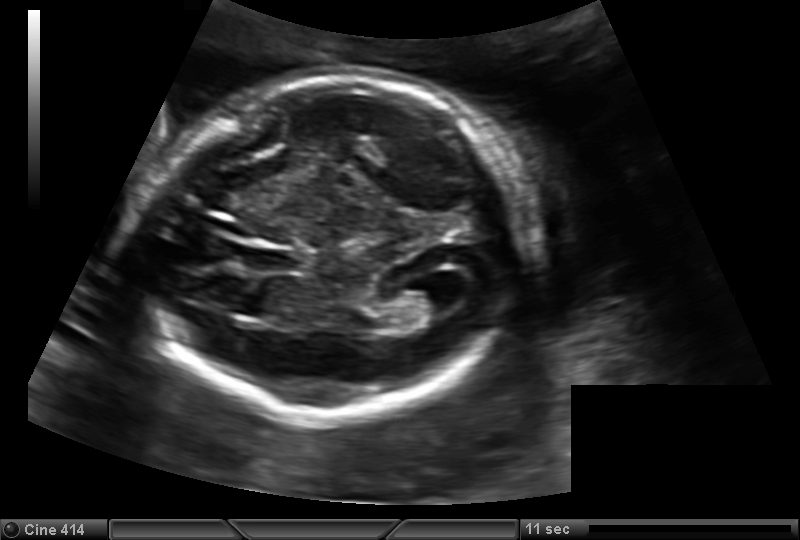
Fetal head ultrasound. Image width: 120.0 mm. Locate the lateral ventricle.

Lateral ventricle: [394,273,457,326]